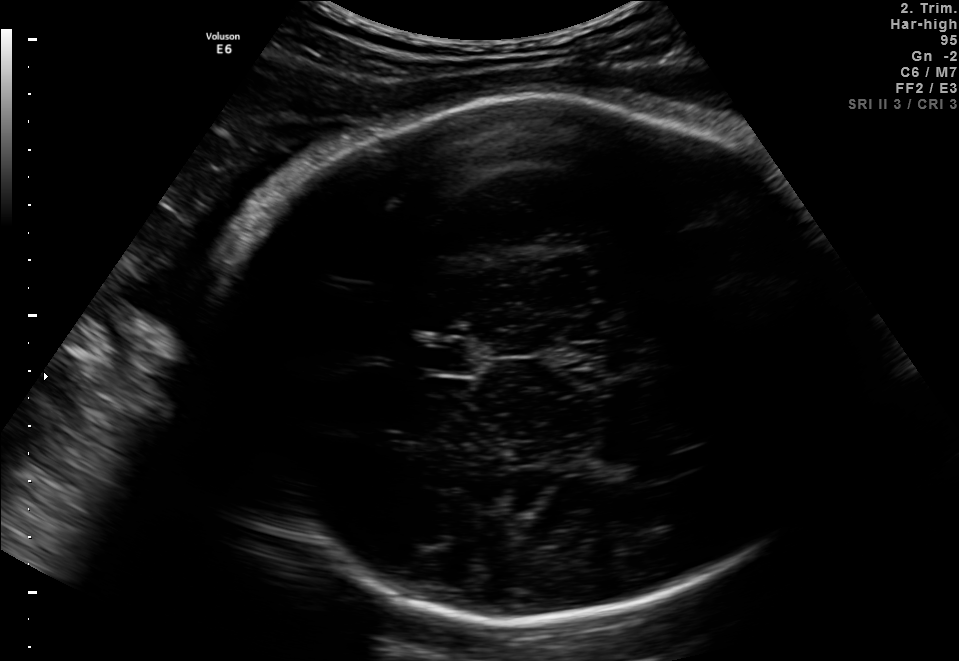
In this fetal brain, trans-thalamic plane, give the bounding box of the cavum septum pellucidum.

[416,339,476,376]